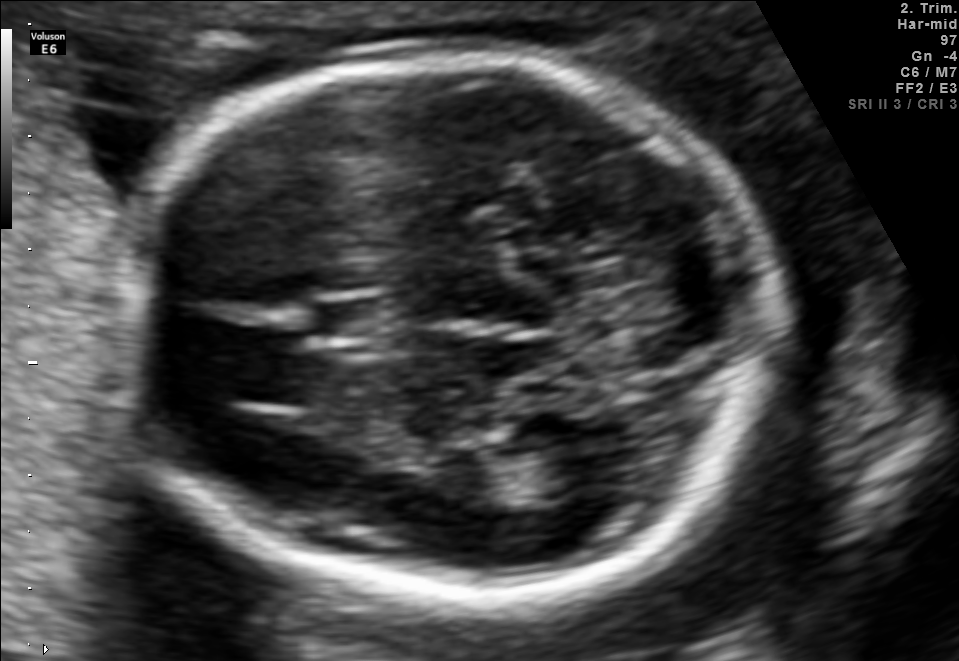
Fetal brain, trans-thalamic plane. Locate the cavum septum pellucidum.

CSP: [311,297,400,341]